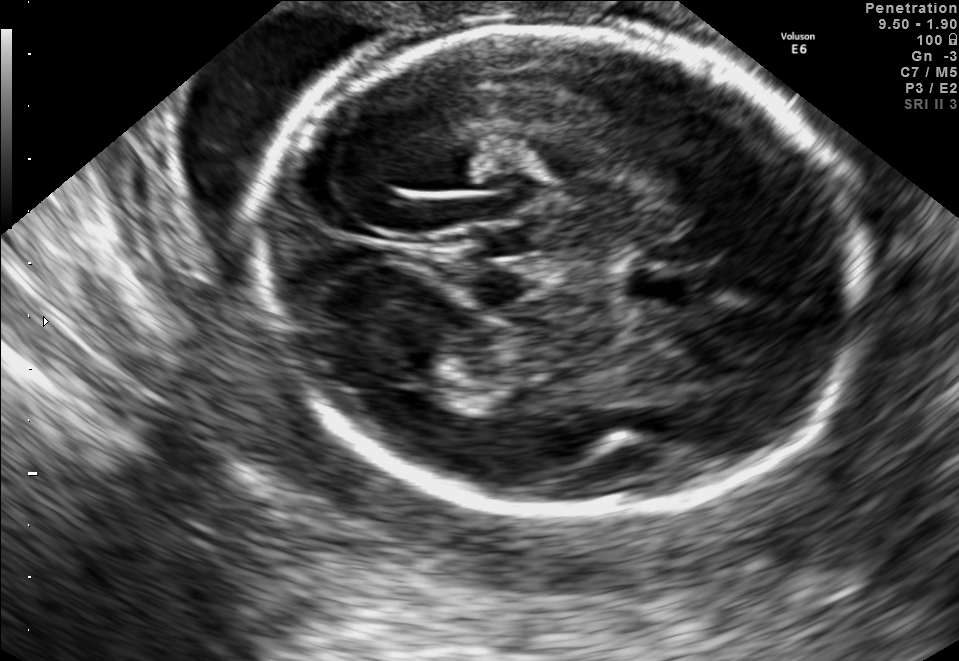
Fetal brain, trans-thalamic plane. Locate the fetal head.

Head: [258,23,861,512]